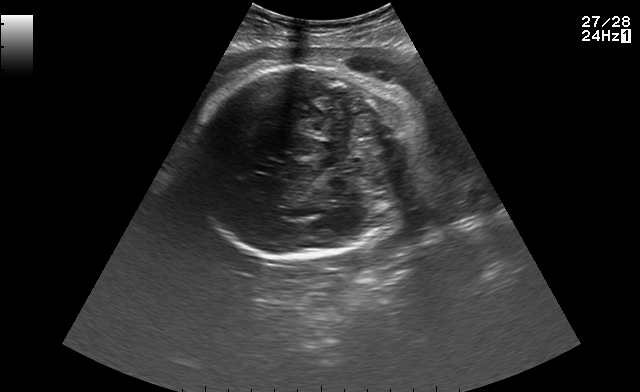
Fetal brain, trans-cerebellum plane. Give [x1,y1,x2,y2] bounding boxes for each visible structure among: fetal head, CSP, LV.

Head: [192,63,411,259]